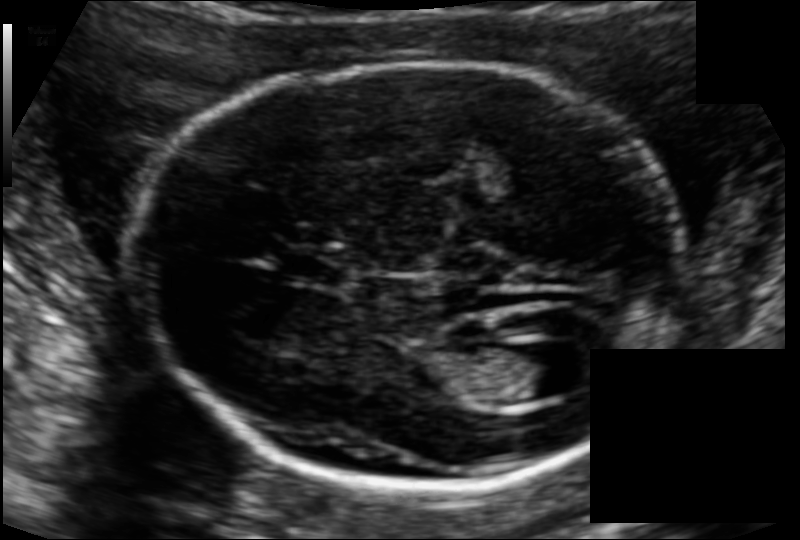
In this fetal head ultrasound, give the bounding box of the cavum septum pellucidum. Image width: 88.5 mm.

[277,248,345,285]